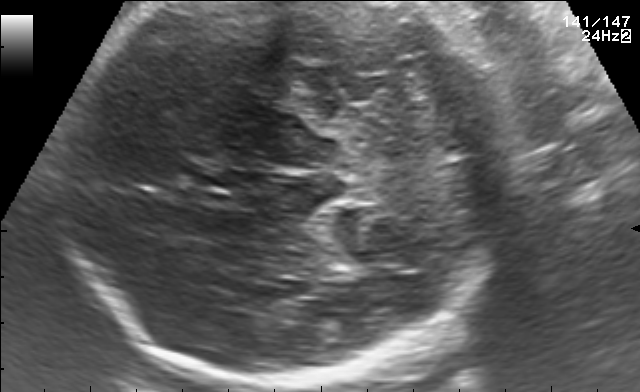
Fetal brain, trans-cerebellum plane. Where is the fetal head?

Head bounding box: [67,4,498,385]